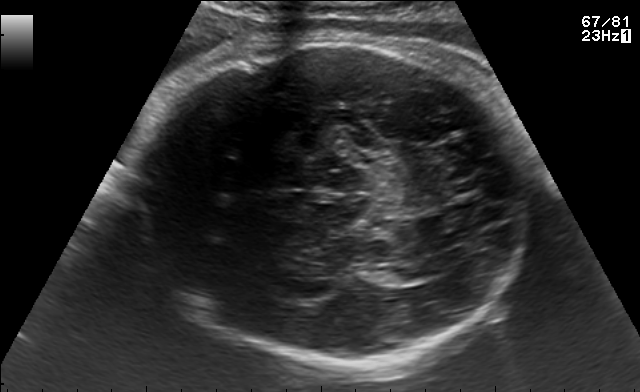
Fetal brain, trans-thalamic plane. Where is the lateral ventricle?

Lateral ventricle bounding box: [368,264,425,286]